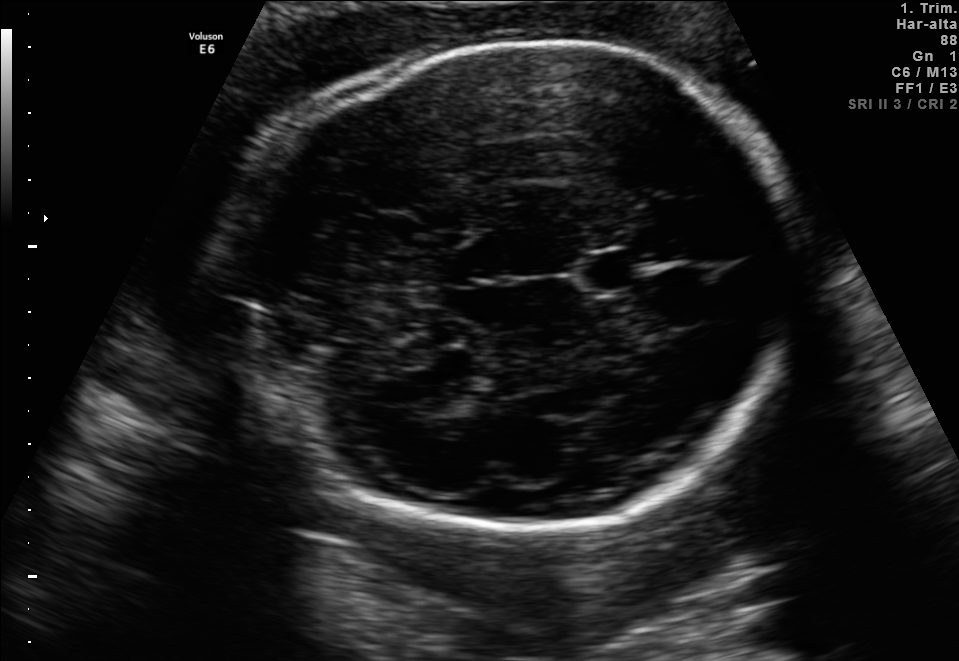
Fetal brain, trans-thalamic plane. Give [x1,y1,x2,y2] bounding boxes for each visible structure among: fetal head, CSP, LV.

Head: [228,40,799,527]
CSP: [582,248,640,293]